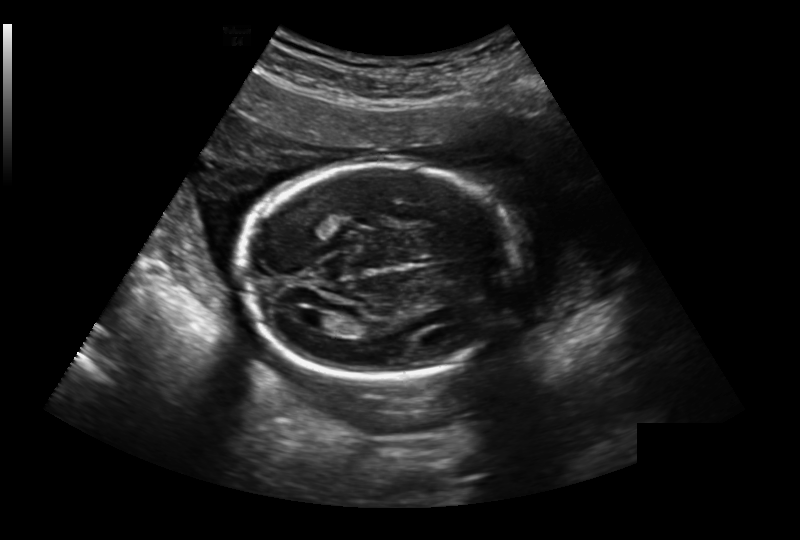
Fetal head ultrasound. Image width: 188.5 mm. Give [x1,y1,x2,y2] bounding boxes for each visible structure among: fetal head, CSP, LV.

Head: [240,163,520,378]
Lateral ventricle: [302,309,338,333]